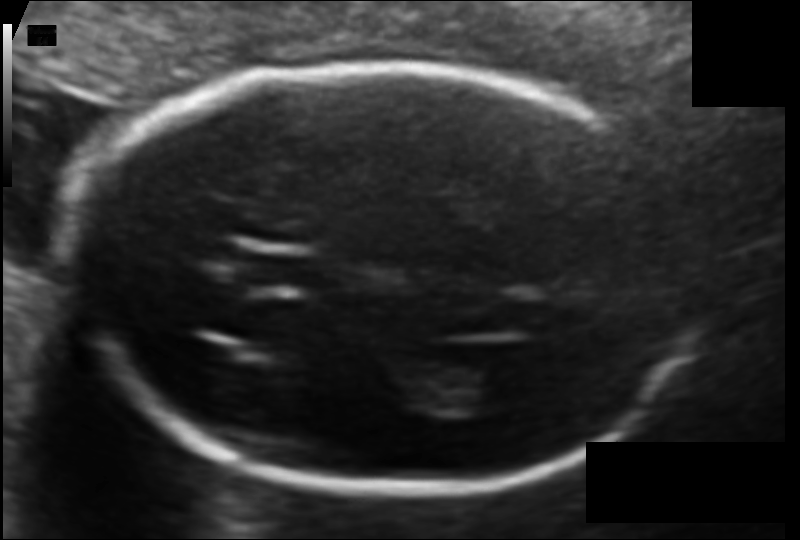
Estimate the fetal head circumference from this 2D ultrasound. Image width: 82.7 mm.

Head circumference: 177.8 mm.